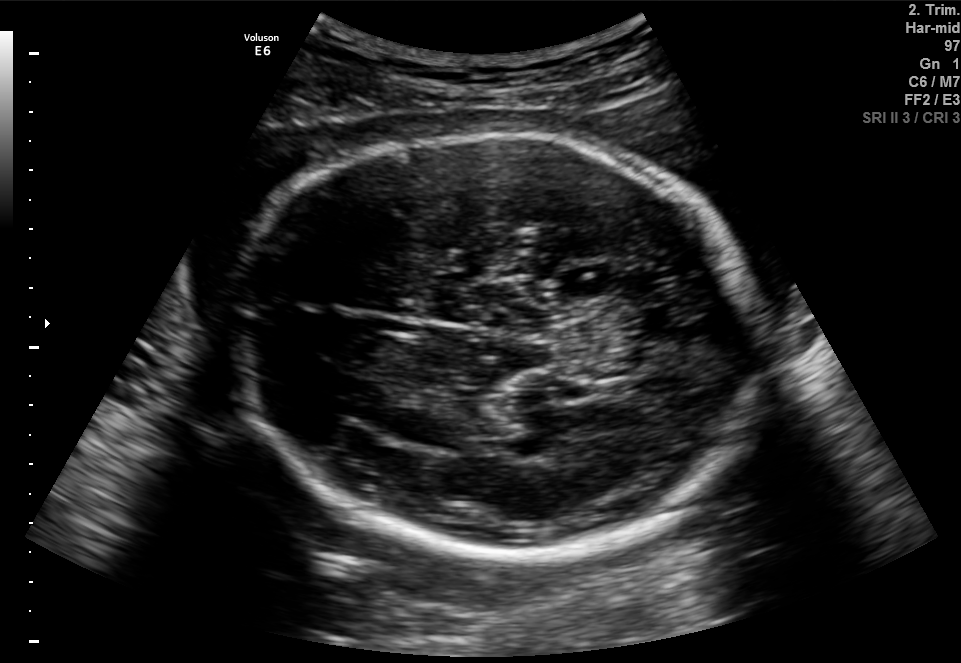
Fetal brain, trans-thalamic plane. Where is the fetal head?

Head bounding box: [229,132,756,557]